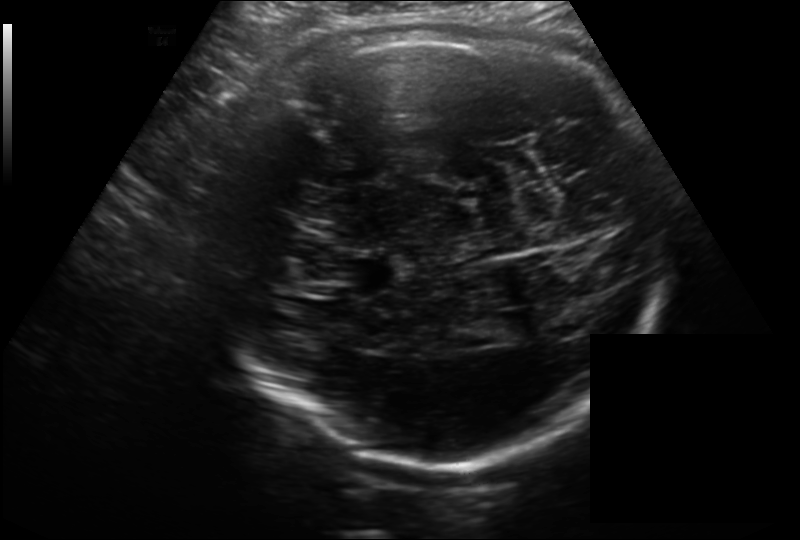
Estimate the fetal head circumference from this 2D ultrasound.

Head circumference: 311.2 mm (image width 171.5 mm).